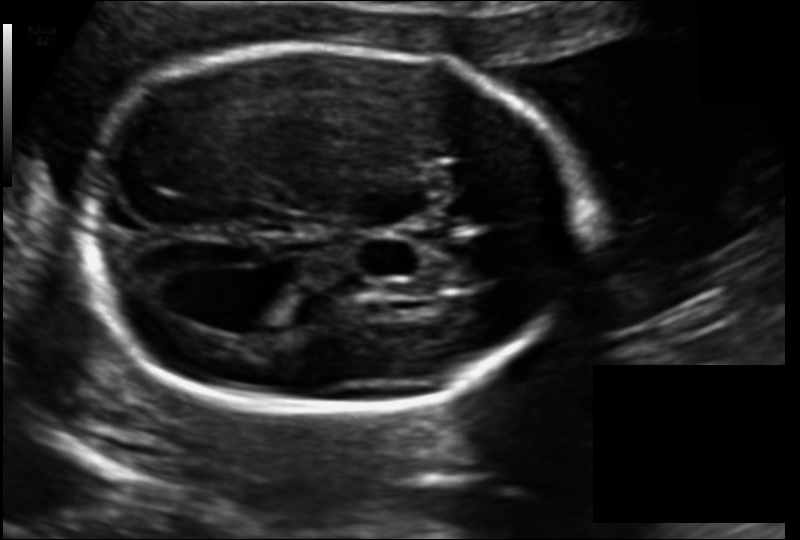
In this fetal head ultrasound, give the bounding box of the fetal head. Image width: 102.4 mm.

[78,47,580,409]